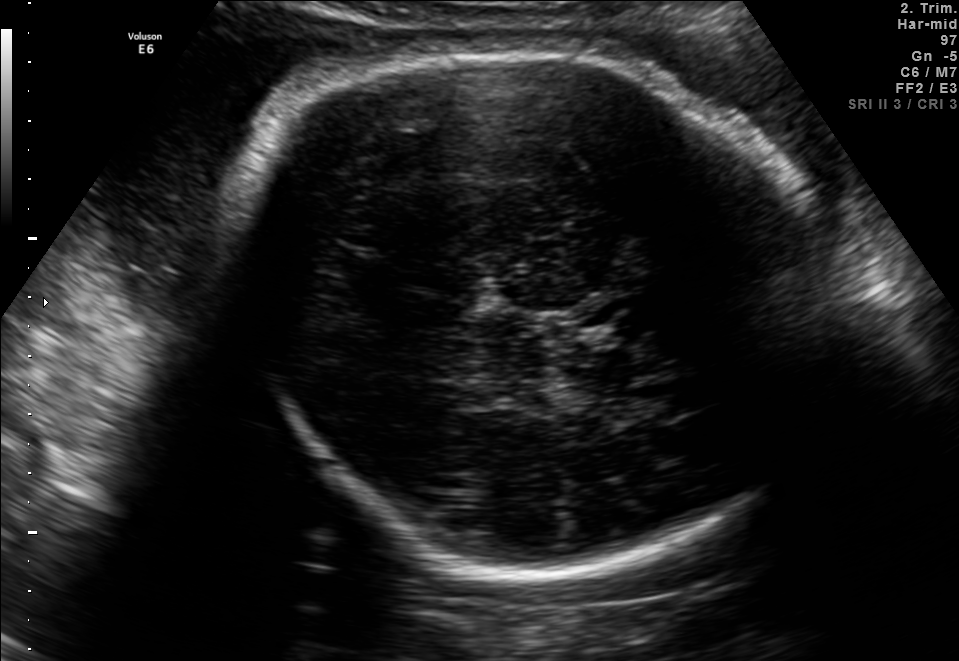
Fetal brain, trans-thalamic plane. Locate the fetal head and, if visible, the cavum septum pellucidum (CSP) and lateral ventricle (LV). Give bounding boxes as [x1,y1,x2,y2].

Head: [236,39,821,578]